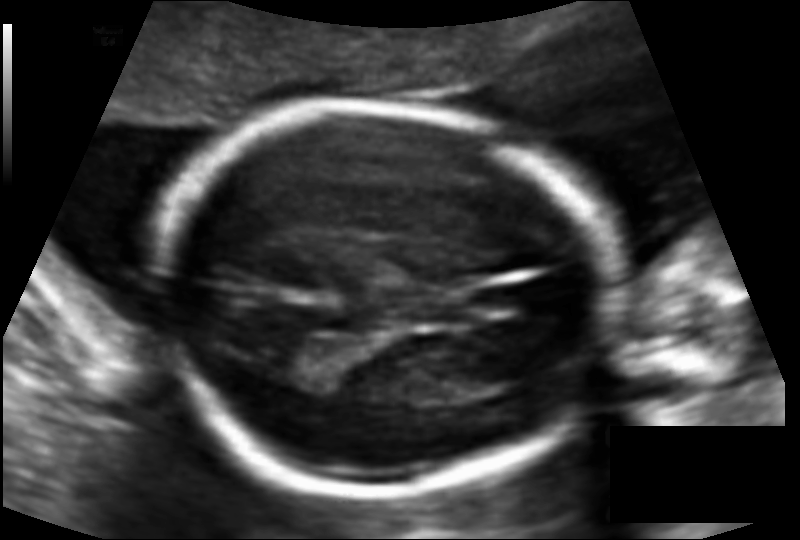
Fetal head ultrasound. Image width: 87.7 mm. Where is the fetal head?

Head bounding box: [157,107,606,492]